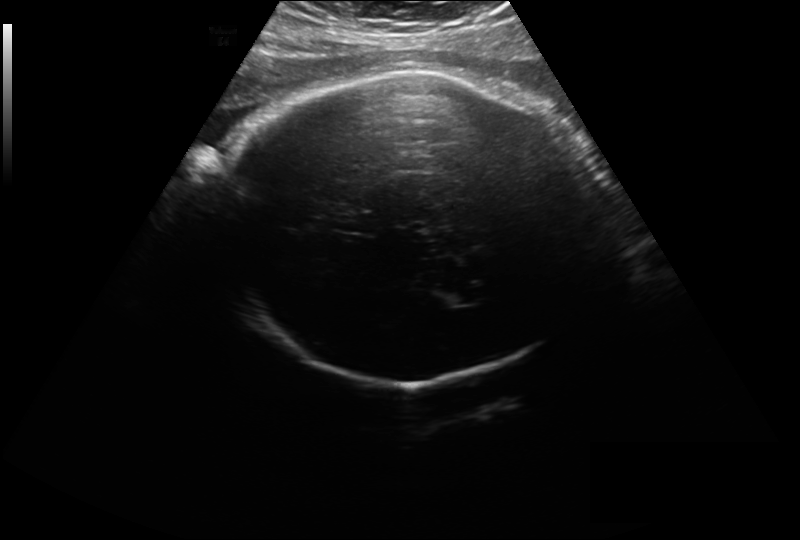
Measure the fetal head circumference shown in this ultrasound image. Image width: 237.5 mm.

Head circumference: 329.3 mm.